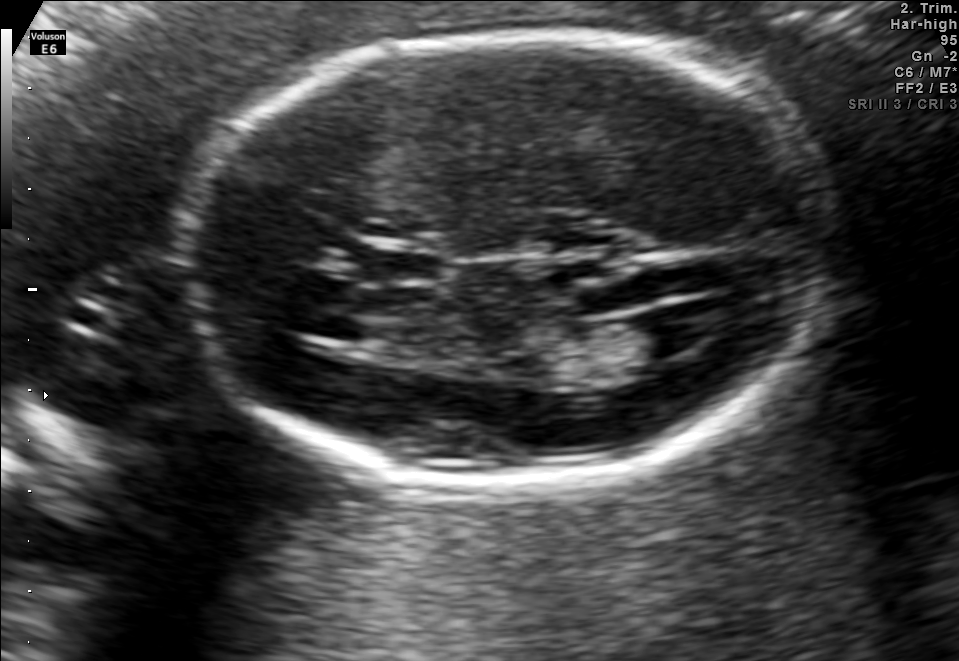
Fetal brain, trans-ventricular plane. Locate the cavum septum pellucidum.

CSP: [387,251,438,281]